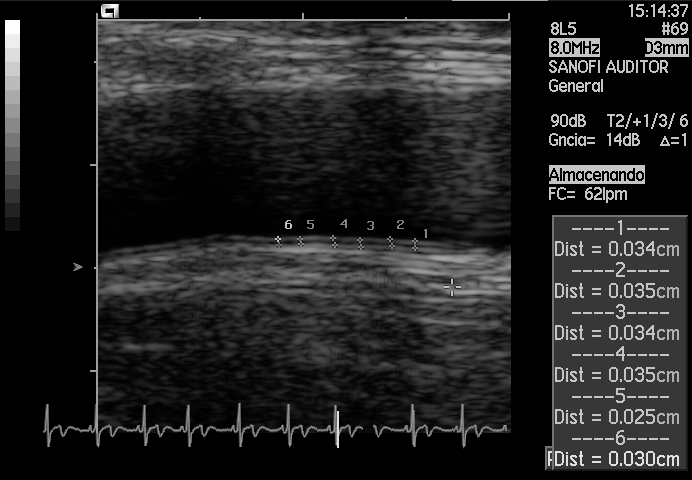
Classify this ultrasound image as one of these — fetal abdomen, fetal brain, fetal femur, fetal thorax, maternal cervix, or other. If it's fetal brain and one of the three standard brain planes (trans-thalamic, trans-cerebellum, trans-ventricular), name which.

Other